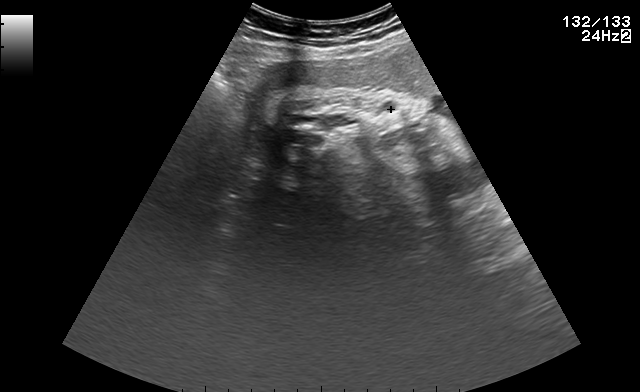
This is a 2D ultrasound frame. Does it show fetal abdomen, fetal brain, fetal femur, fetal thorax, maternal cervix, or other? If it's fetal brain and one of the three standard brain planes (trans-thalamic, trans-cerebellum, trans-ventricular), name which.

Other